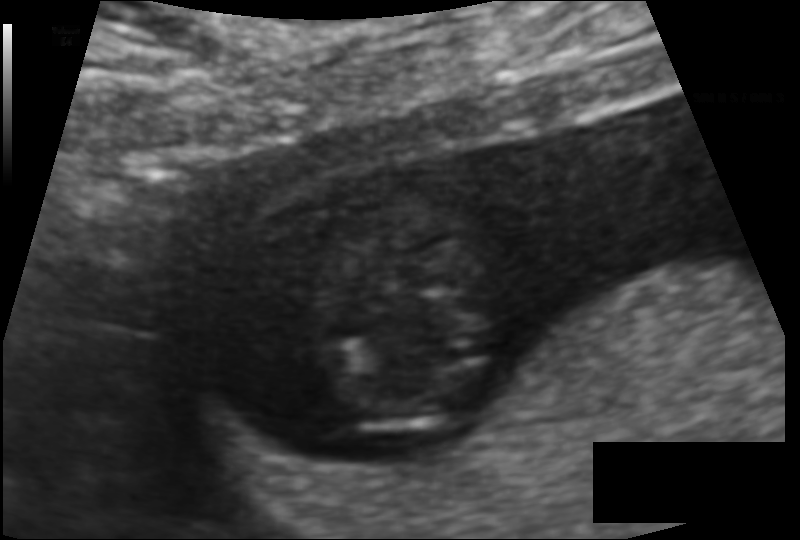
Estimate the fetal head circumference from this 2D ultrasound.

Head circumference: 64.5 mm (image width 75.5 mm).